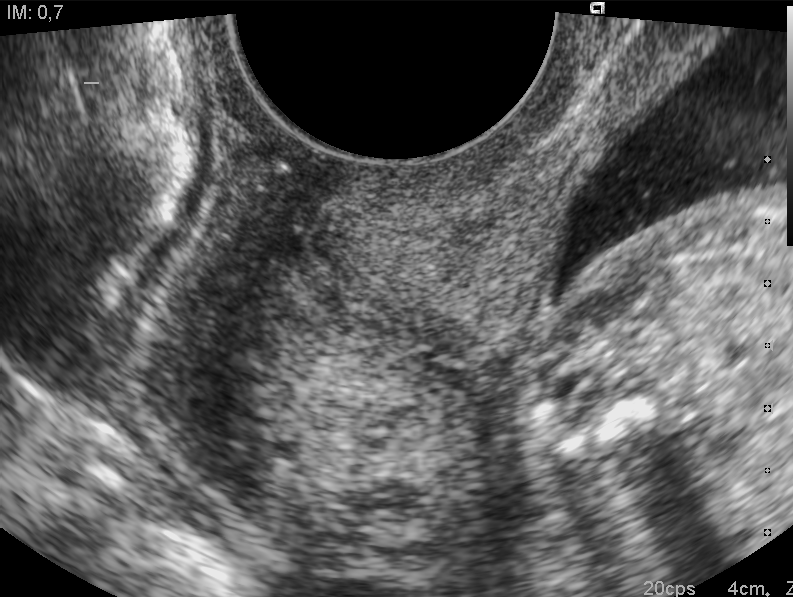
This is a 2D ultrasound frame. Does it show fetal abdomen, fetal brain, fetal femur, fetal thorax, maternal cervix, or other? If it's fetal brain and one of the three standard brain planes (trans-thalamic, trans-cerebellum, trans-ventricular), name which.

Maternal cervix